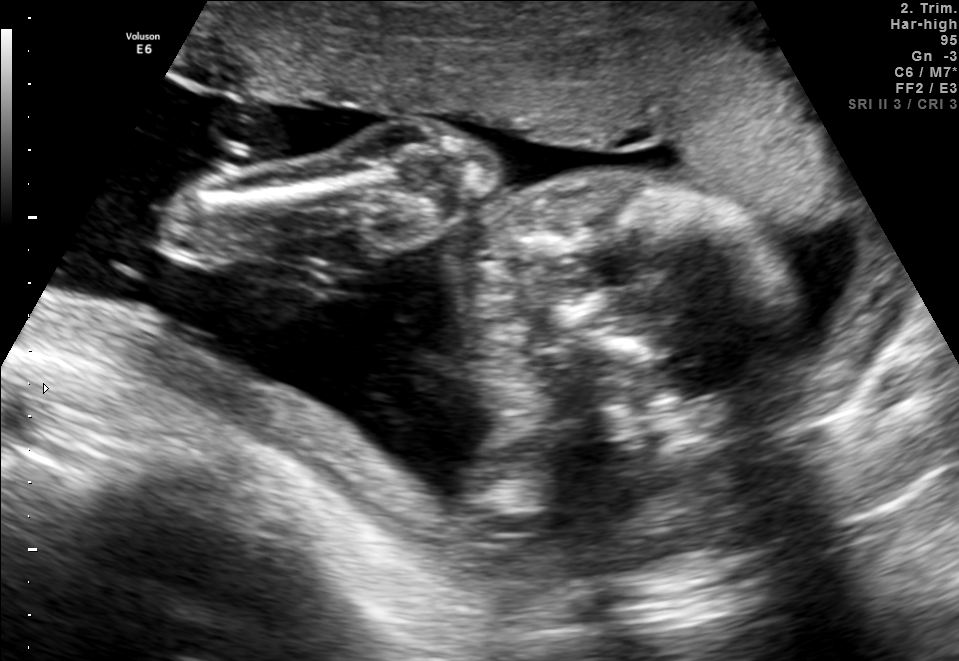
Which standard ultrasound plane is shown: fetal abdomen, fetal brain, fetal femur, fetal thorax, maternal cervix, or other? If it's fetal brain and one of the three standard brain planes (trans-thalamic, trans-cerebellum, trans-ventricular), name which.

Other